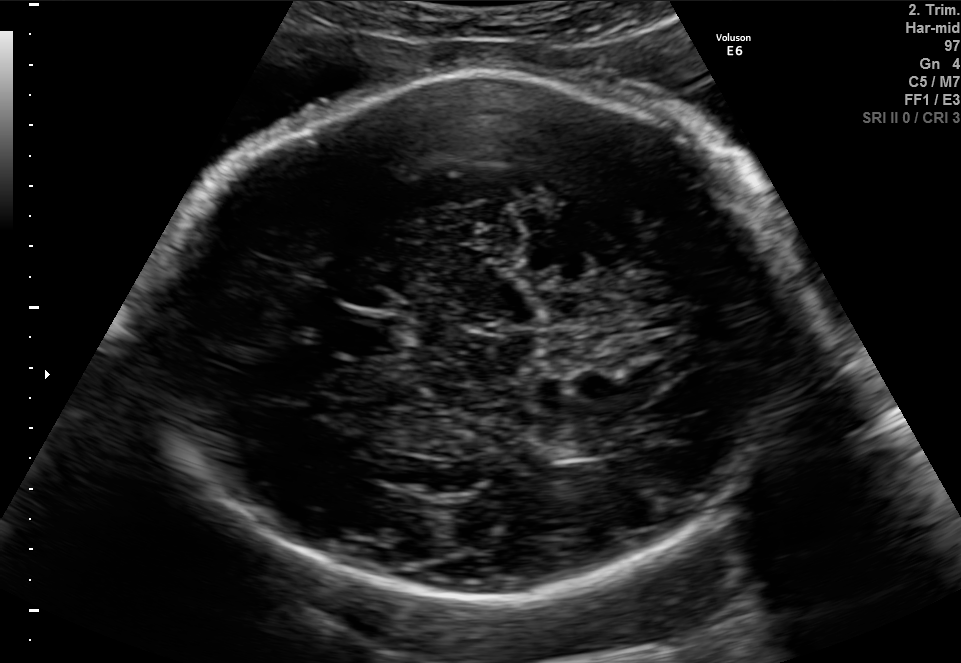
Fetal brain, trans-thalamic plane. Where is the fetal head?

Head bounding box: [153,71,814,594]